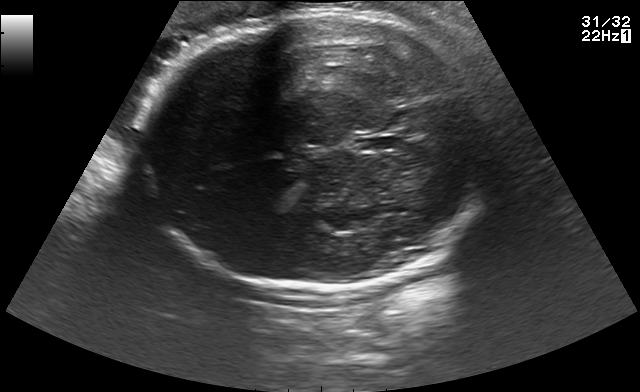
Fetal brain, trans-thalamic plane. Locate the fetal head.

Head: [138,14,495,290]